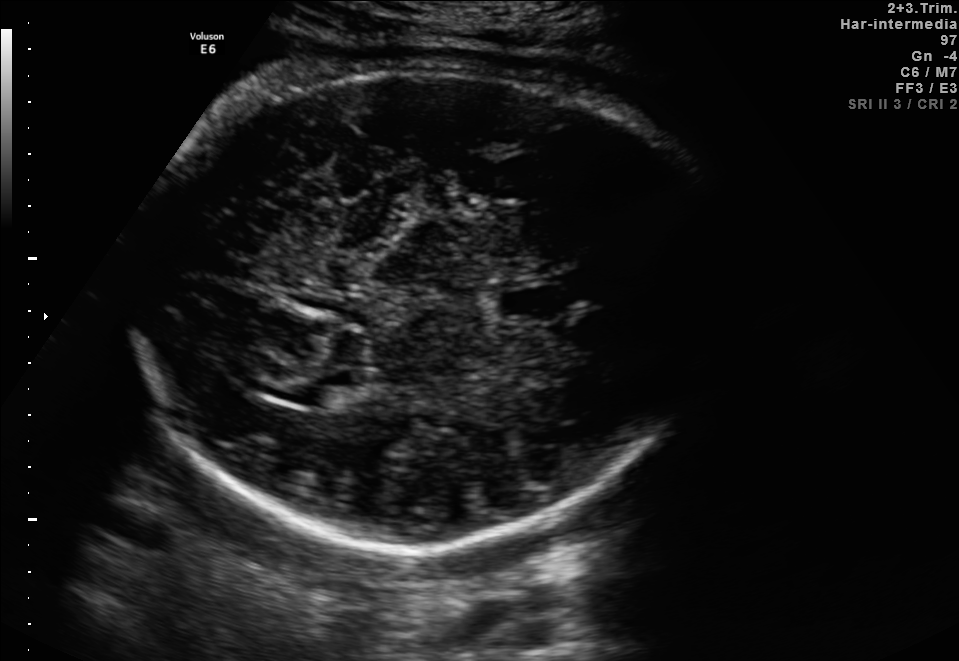
In this fetal brain, trans-thalamic plane, give the bounding box of the fetal head.

[129,63,720,546]